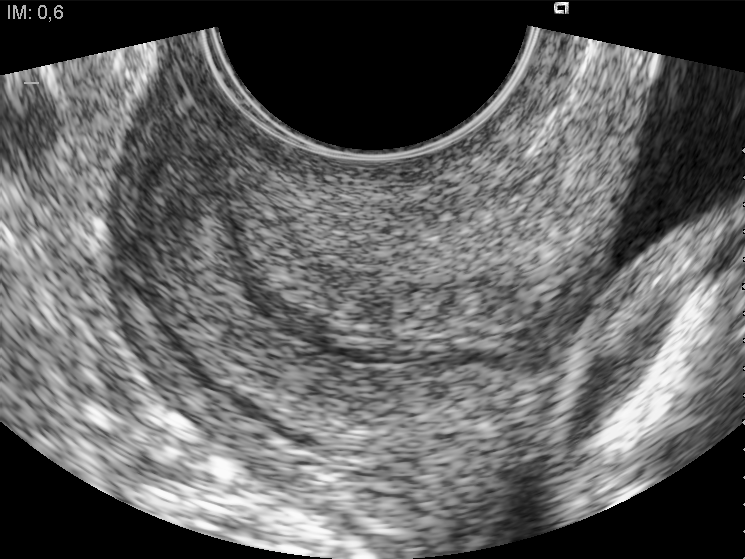
This is a 2D ultrasound frame. Does it show fetal abdomen, fetal brain, fetal femur, fetal thorax, maternal cervix, or other? If it's fetal brain and one of the three standard brain planes (trans-thalamic, trans-cerebellum, trans-ventricular), name which.

Maternal cervix